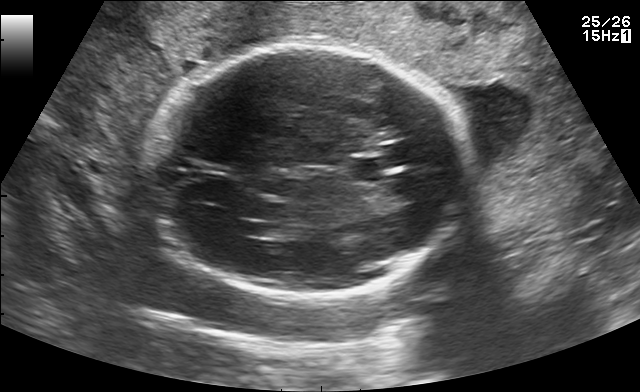
Fetal brain, trans-ventricular plane. Where is the fetal head?

Head bounding box: [138,38,479,305]